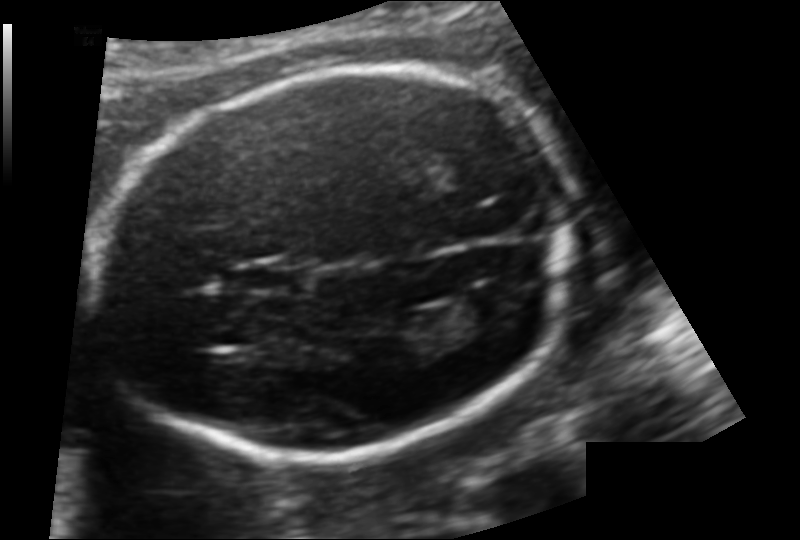
Estimate the fetal head circumference from this 2D ultrasound.

Head circumference: 174.3 mm (image width 98.8 mm).